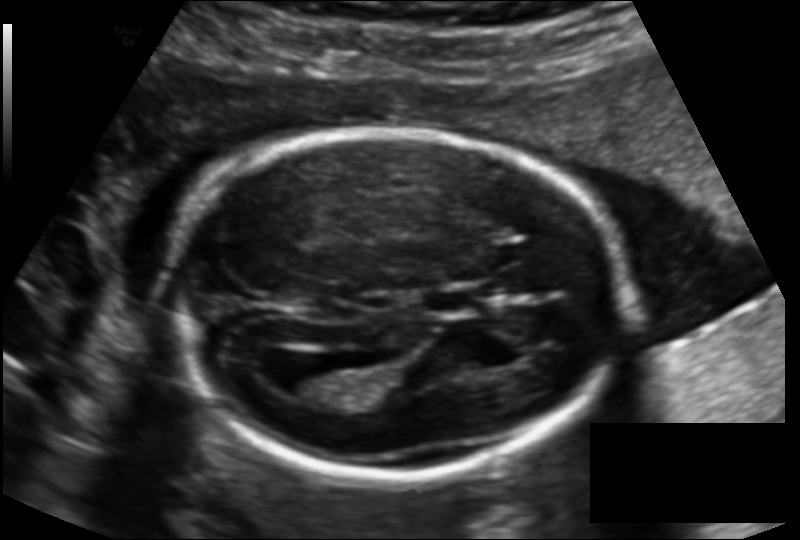
Fetal head ultrasound. Image width: 109.0 mm. Locate the cavum septum pellucidum.

CSP: [421,287,477,315]